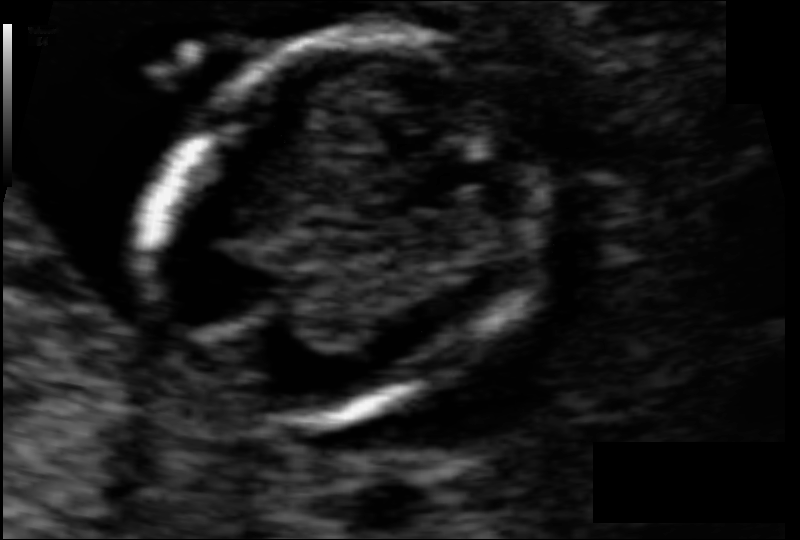
Fetal head ultrasound. Image width: 48.5 mm. Give [x1,y1,x2,y2] bounding boxes for each visible structure among: fetal head, CSP, LV.

Head: [148,37,539,418]